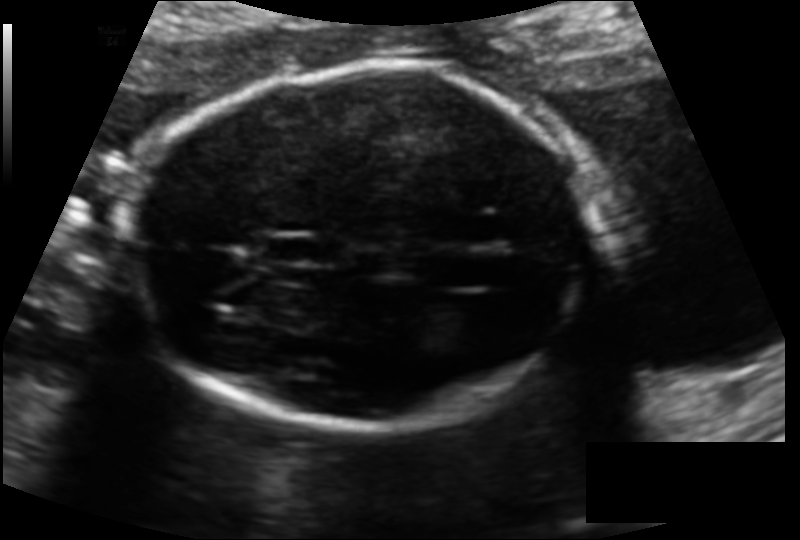
Fetal head ultrasound. Image width: 101.0 mm. Locate the cavum septum pellucidum.

CSP: [263,234,318,264]